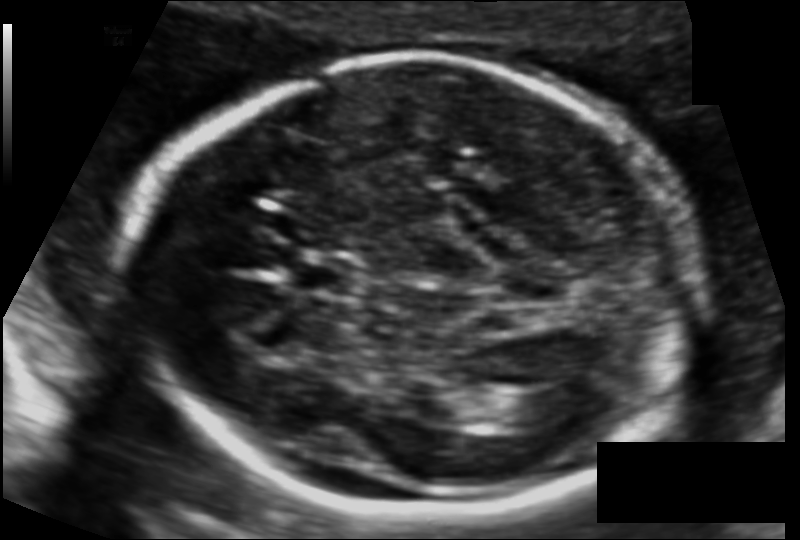
Fetal head ultrasound. Image width: 89.5 mm. Locate the lateral ventricle.

Lateral ventricle: [523,378,591,425]